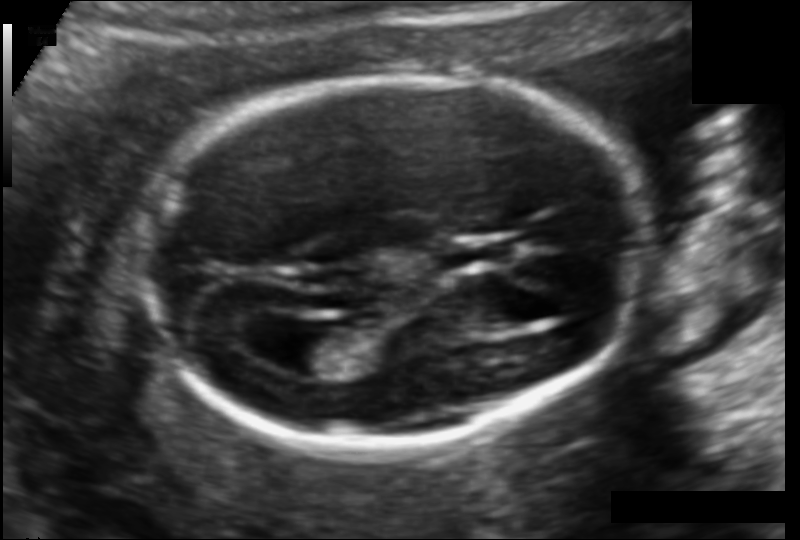
Fetal head ultrasound. Image width: 91.5 mm. Locate the fetal head and, if visible, the cavum septum pellucidum (CSP) and lateral ventricle (LV). Give bounding boxes as [x1,y1,x2,y2].

Head: [135,75,647,445]
CSP: [443,234,512,272]
Lateral ventricle: [265,323,341,380]